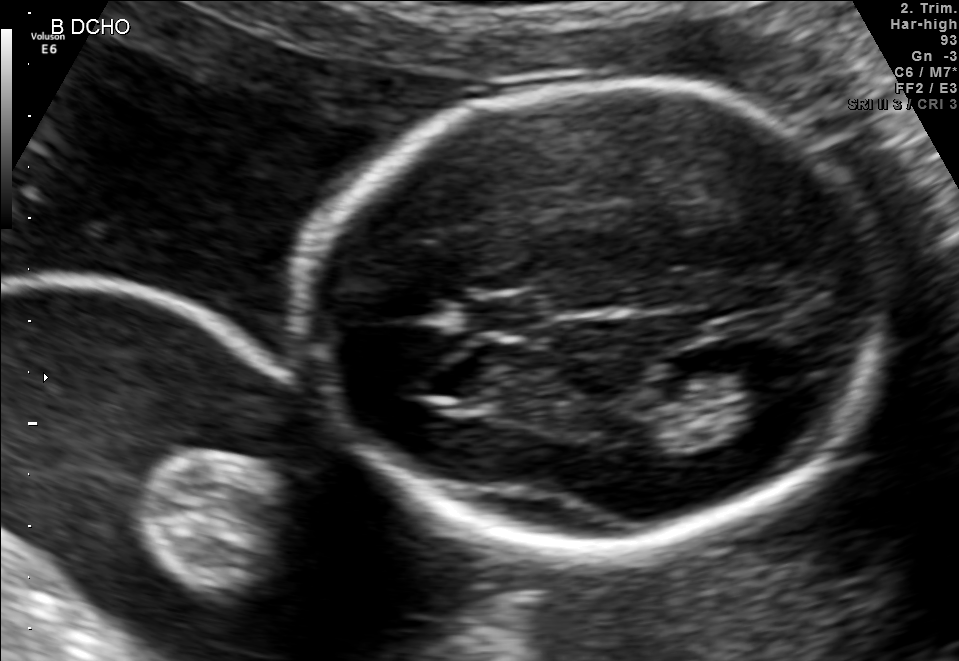
Fetal brain, trans-thalamic plane. Locate the fetal head and, if visible, the cavum septum pellucidum (CSP) and lateral ventricle (LV). Give bounding boxes as [x1,y1,x2,y2].

Head: [305,81,870,548]
CSP: [463,293,543,334]
Lateral ventricle: [709,331,813,421]